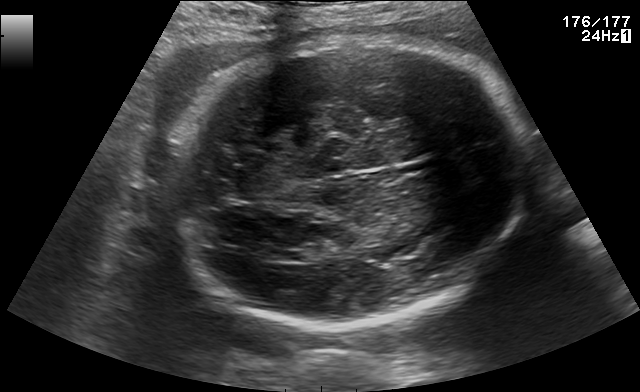
Classify this ultrasound image as one of these — fetal abdomen, fetal brain, fetal femur, fetal thorax, maternal cervix, or other. If it's fetal brain and one of the three standard brain planes (trans-thalamic, trans-cerebellum, trans-ventricular), name which.

Fetal brain (trans-thalamic plane)